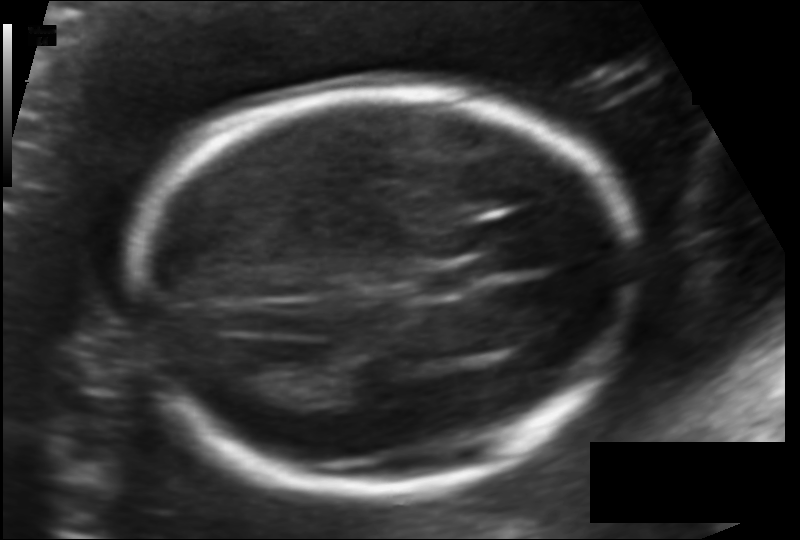
Fetal head ultrasound. Image width: 99.3 mm. Locate the cavum septum pellucidum.

CSP: [412,262,481,302]